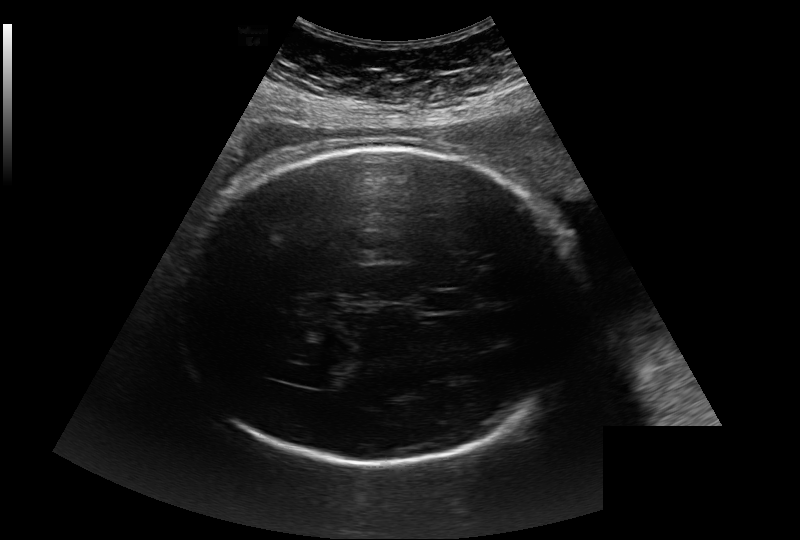
In this fetal head ultrasound, give the bounding box of the cavum septum pellucidum. Image width: 227.4 mm.

[418,288,475,314]